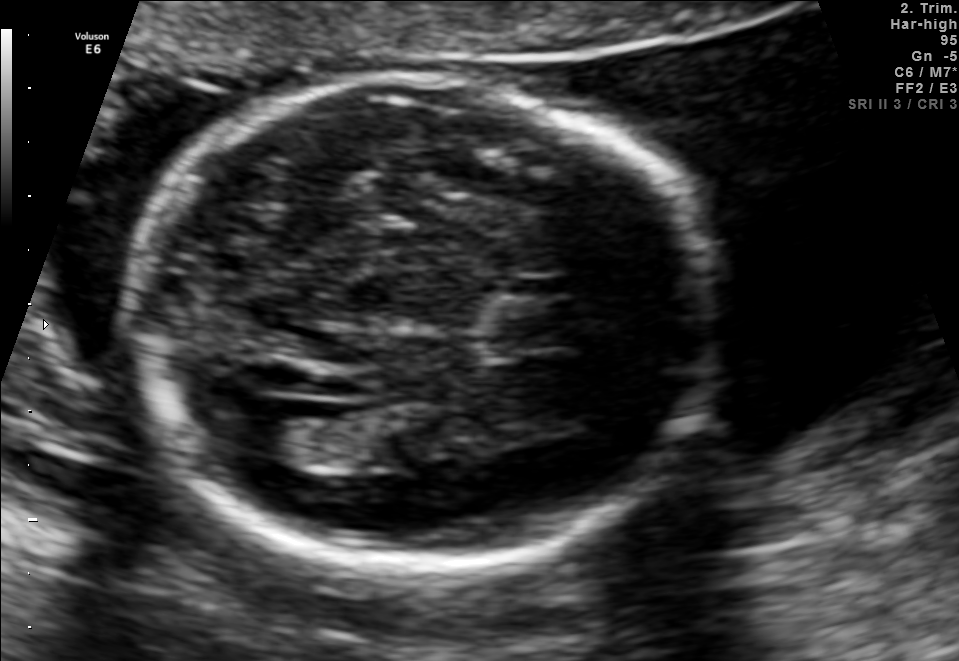
In this fetal brain, trans-ventricular plane, give bounding boxes for the head outline, cavum septum pellucidum (CSP), and lateral ventricle (LV), where visible.

Head: [112,66,737,575]
CSP: [472,295,582,351]
Lateral ventricle: [216,388,327,463]